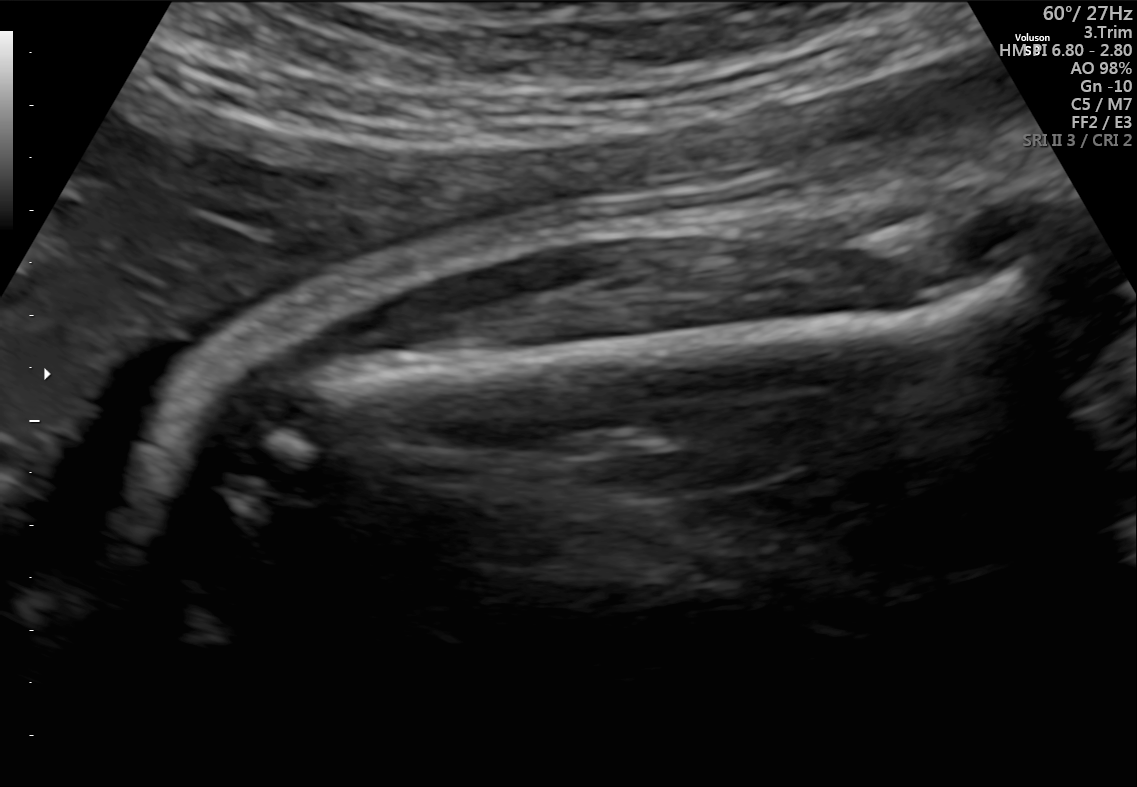
This is a 2D ultrasound frame. Does it show fetal abdomen, fetal brain, fetal femur, fetal thorax, maternal cervix, or other? If it's fetal brain and one of the three standard brain planes (trans-thalamic, trans-cerebellum, trans-ventricular), name which.

Fetal femur